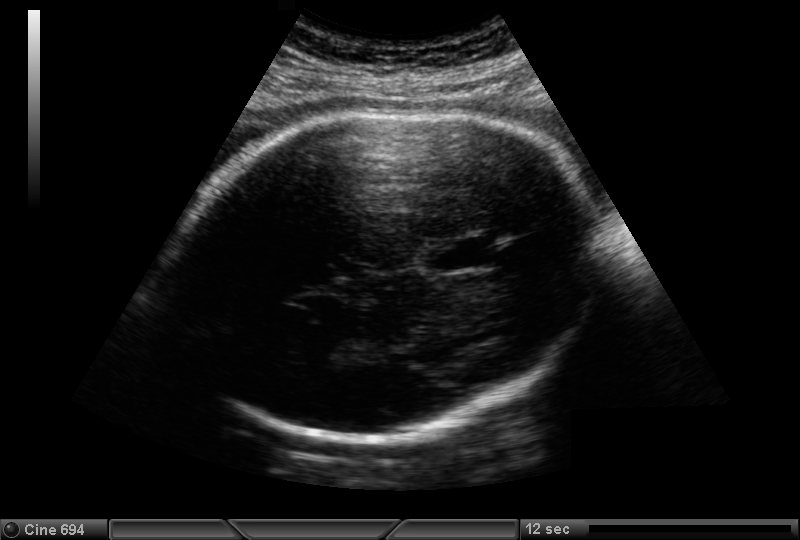
Fetal head ultrasound. Image width: 176.7 mm. Locate the fetal head.

Head: [174,110,600,438]